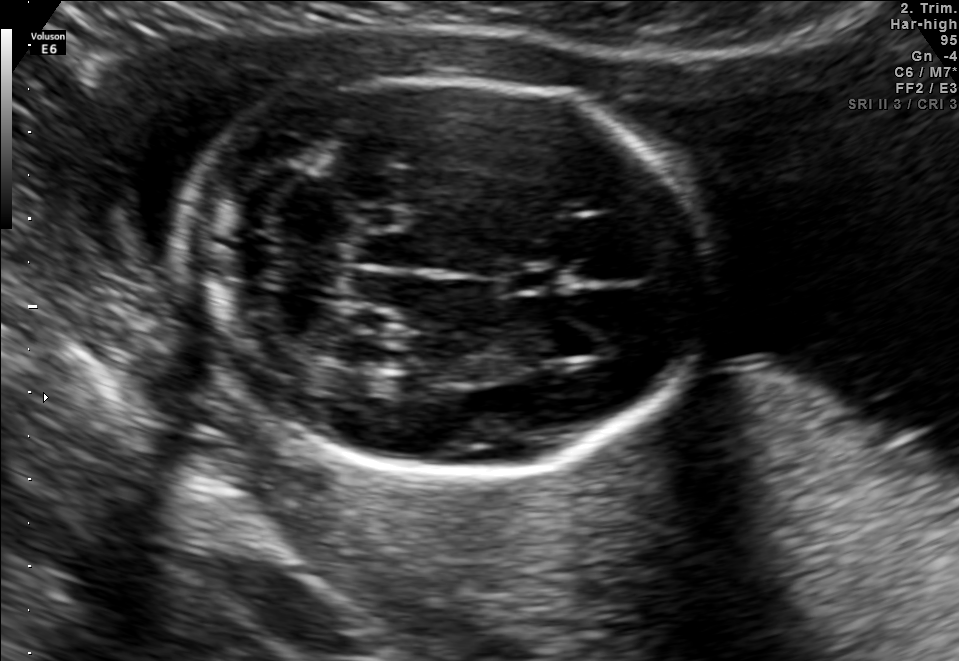
Fetal brain, trans-cerebellum plane. Locate the fetal head and, if visible, the cavum septum pellucidum (CSP) and lateral ventricle (LV). Give bounding boxes as [x1,y1,x2,y2].

Head: [183,78,714,479]
CSP: [497,265,557,295]